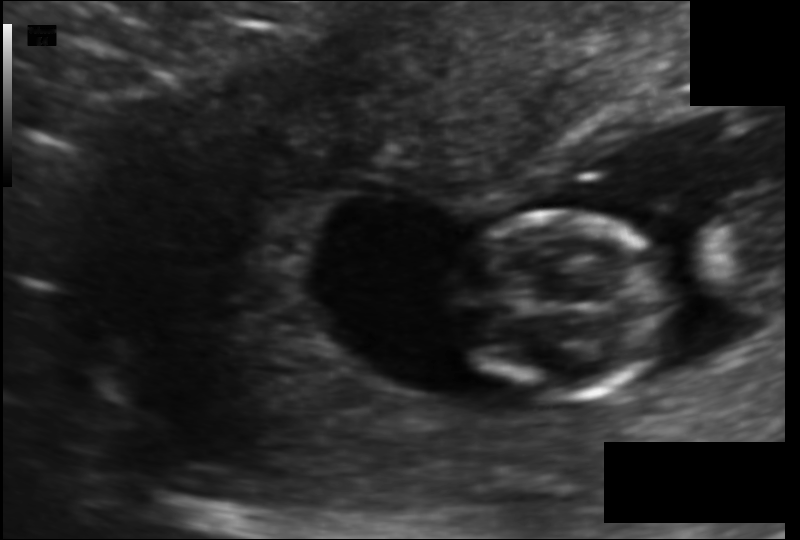
Fetal head ultrasound. Image width: 82.9 mm. Locate the fetal head and, if visible, the cavum septum pellucidum (CSP) and lateral ventricle (LV). Give bounding boxes as [x1,y1,x2,y2].

Head: [450,212,670,400]